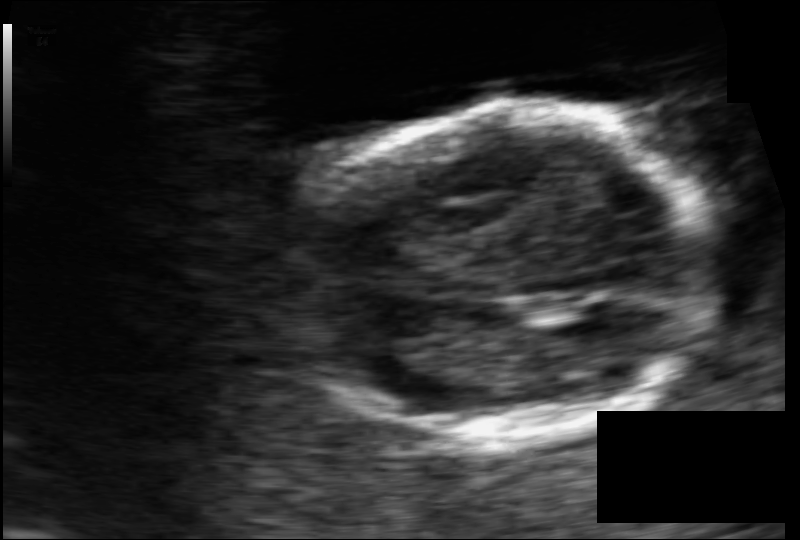
Fetal head ultrasound. Image width: 67.0 mm. Locate the fetal head.

Head: [291,105,719,440]